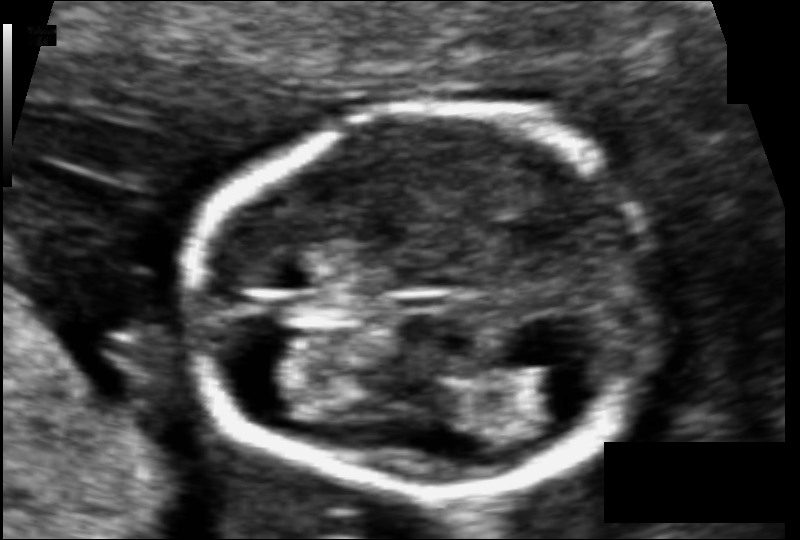
In this fetal head ultrasound, give bounding boxes for the head outline, cavum septum pellucidum (CSP), and lateral ventricle (LV), where visible. Image width: 52.4 mm.

Head: [189,109,657,493]